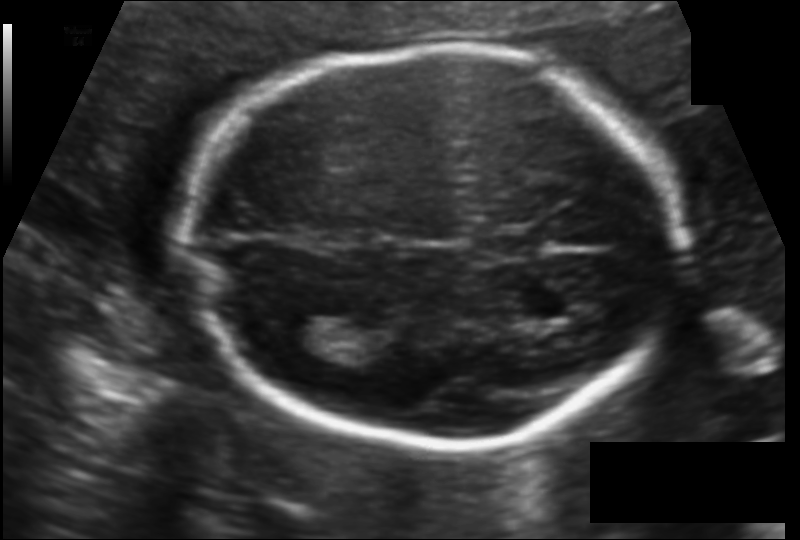
In this fetal head ultrasound, give bounding boxes for the head outline, cavum septum pellucidum (CSP), and lateral ventricle (LV), where visible. Image width: 99.4 mm.

Head: [188,47,681,444]
CSP: [478,226,544,262]
Lateral ventricle: [266,312,325,355]